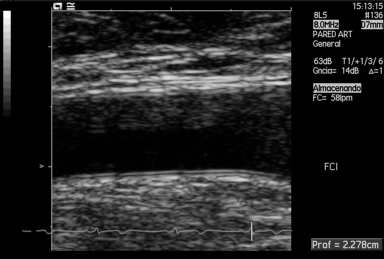
Identify the standard plane in this ultrasound image: fetal abdomen, fetal brain, fetal femur, fetal thorax, maternal cervix, or other. If it's fetal brain and one of the three standard brain planes (trans-thalamic, trans-cerebellum, trans-ventricular), name which.

Other